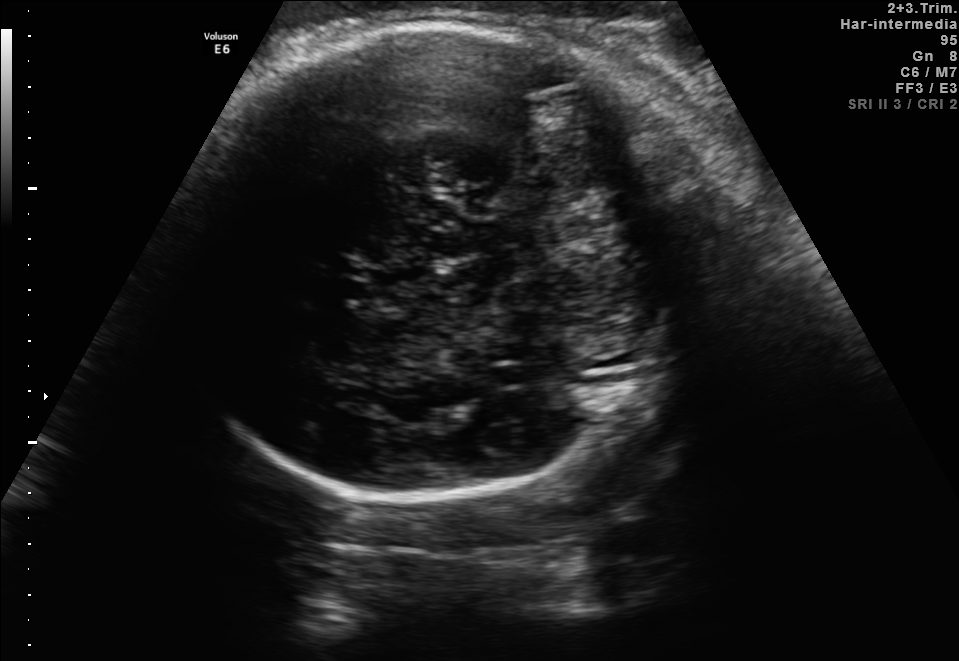
In this fetal brain, trans-cerebellum plane, give the bounding box of the fetal head.

[172,21,687,500]